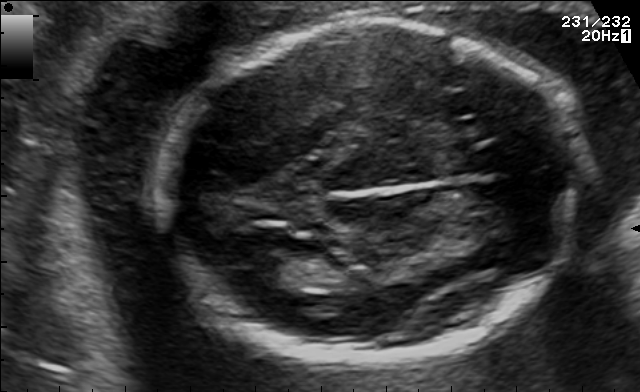
In this fetal brain, trans-thalamic plane, give the bounding box of the lateral ventricle.

[241,248,314,290]